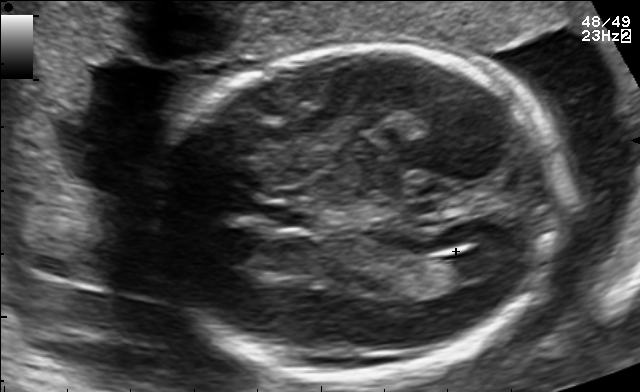
In this fetal brain, trans-ventricular plane, give the bounding box of the lateral ventricle.

[437,241,510,287]